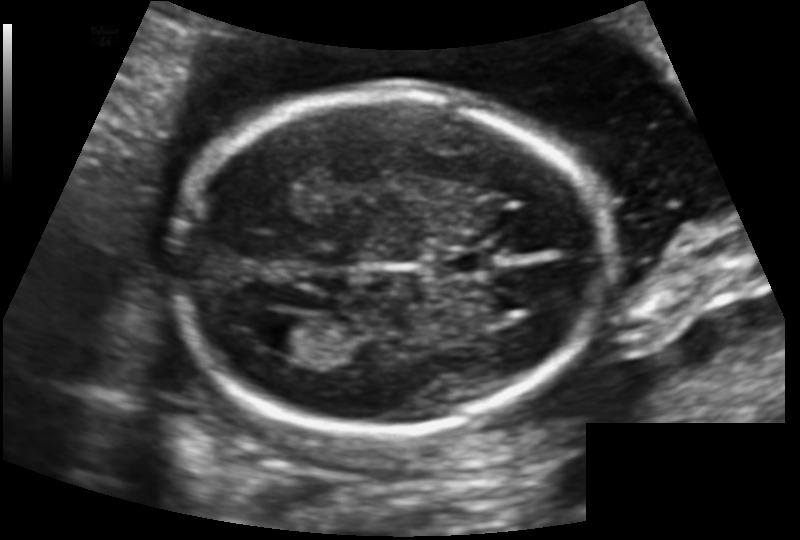
From this fetal ultrasound, estimate the head circumference (image width 103.5 mm).

Head circumference: 165.0 mm.